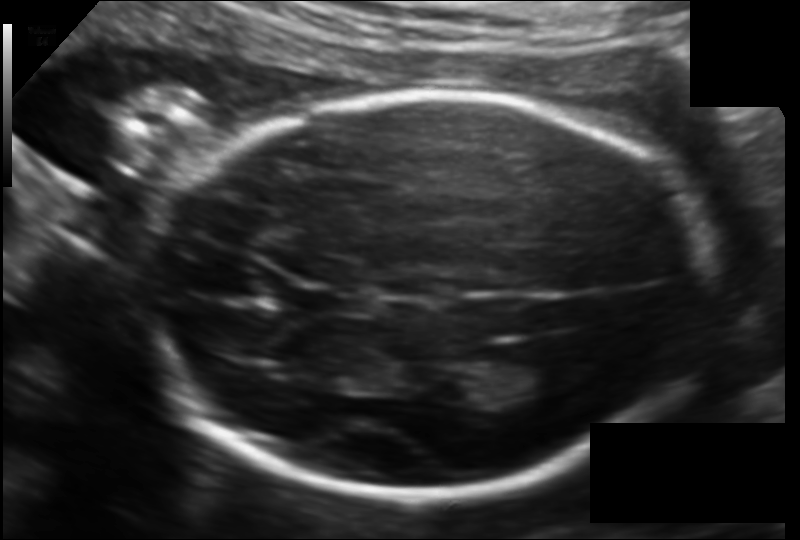
Fetal head ultrasound. Image width: 103.8 mm. Locate the cavum septum pellucidum.

CSP: [288,283,348,318]